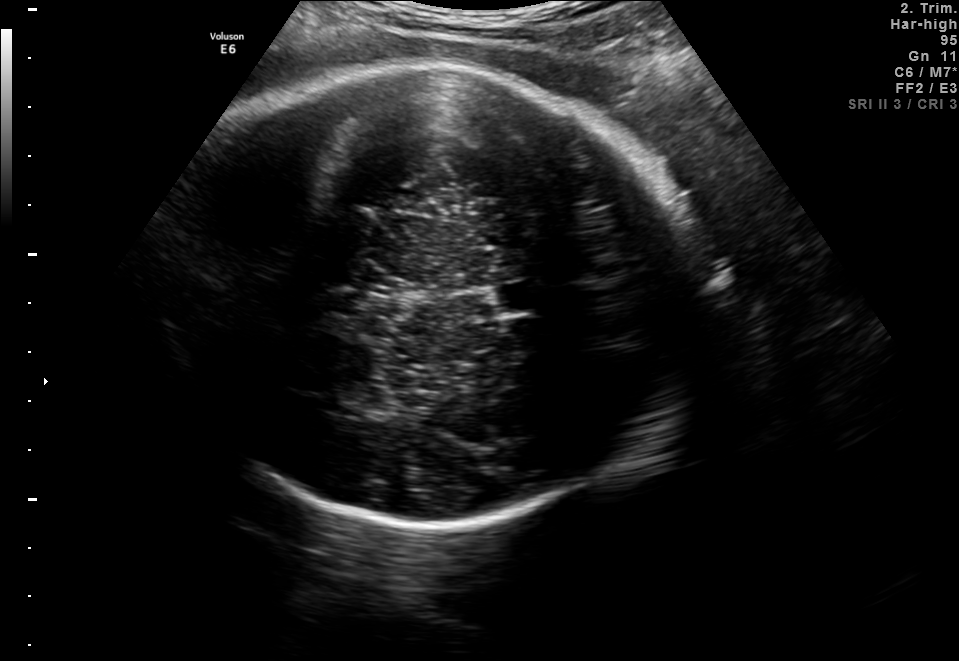
Fetal brain, trans-thalamic plane. Where is the fetal head?

Head bounding box: [155,66,702,527]